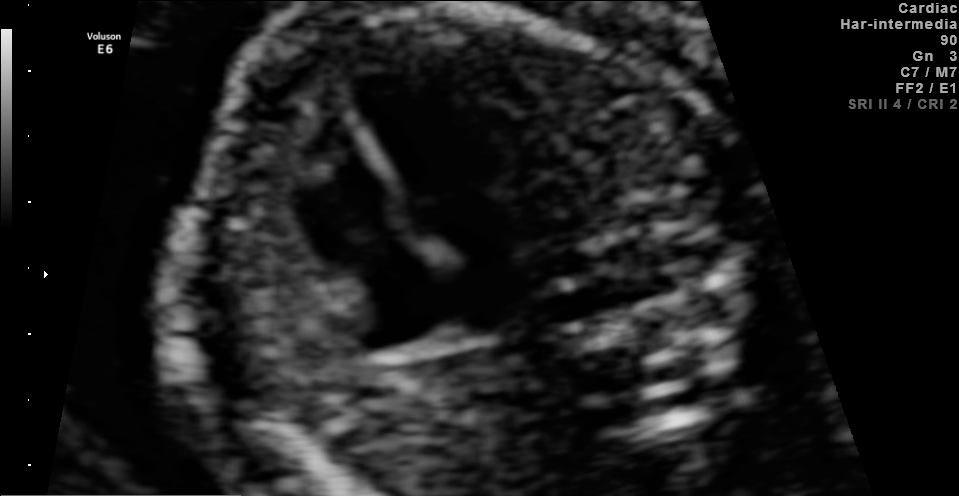
Which standard ultrasound plane is shown: fetal abdomen, fetal brain, fetal femur, fetal thorax, maternal cervix, or other? If it's fetal brain and one of the three standard brain planes (trans-thalamic, trans-cerebellum, trans-ventricular), name which.

Fetal thorax